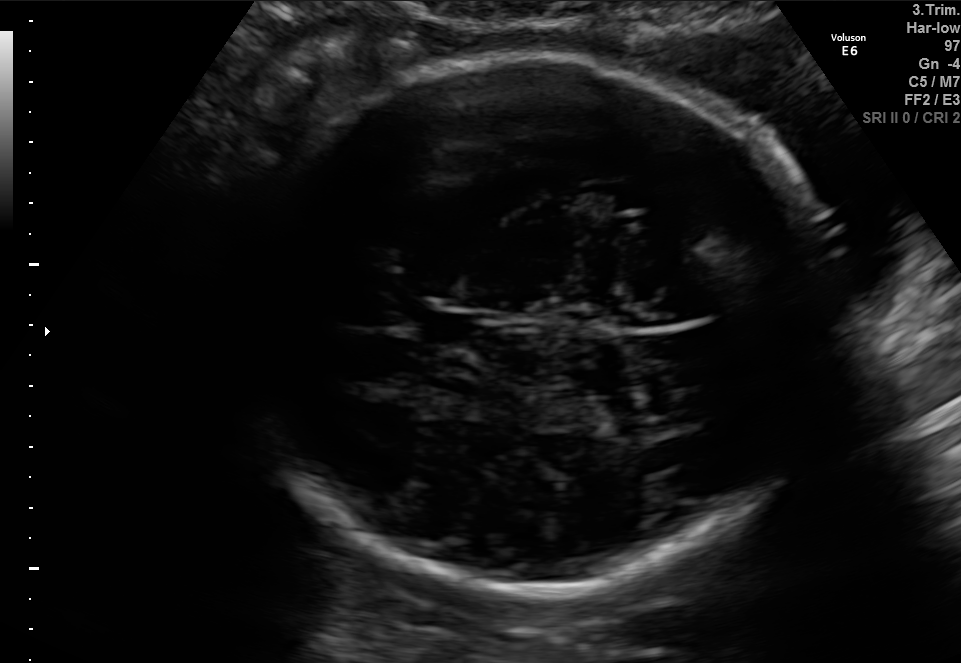
Fetal brain, trans-thalamic plane. Give [x1,y1,x2,y2] bounding boxes for each visible structure among: fetal head, CSP, LV.

Head: [223,60,828,591]
CSP: [422,314,475,344]